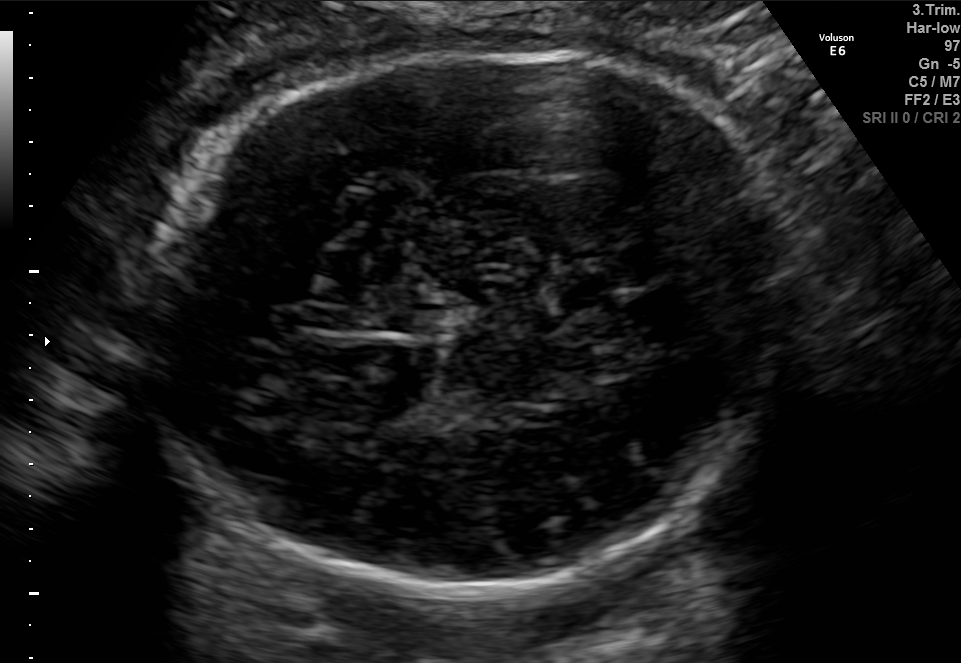
Identify the standard plane in this ultrasound image: fetal abdomen, fetal brain, fetal femur, fetal thorax, maternal cervix, or other. If it's fetal brain and one of the three standard brain planes (trans-thalamic, trans-cerebellum, trans-ventricular), name which.

Fetal brain (trans-thalamic plane)